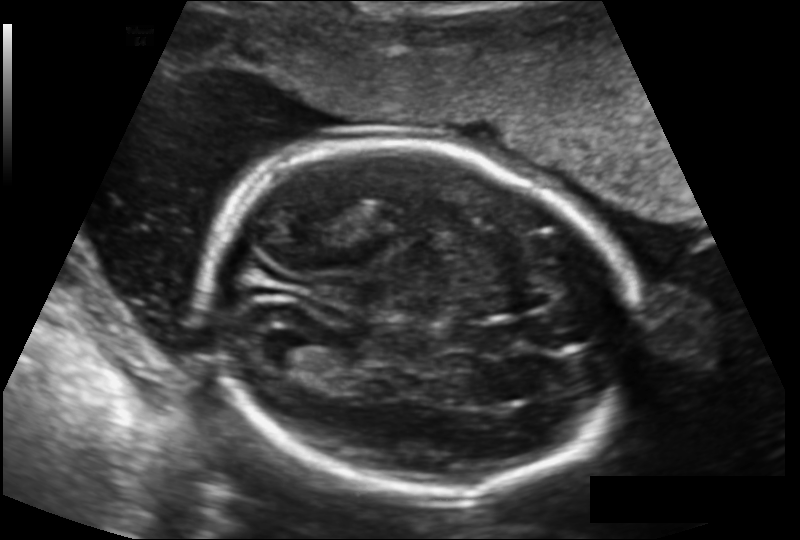
Estimate the fetal head circumference from this 2D ultrasound. Image width: 114.2 mm.

Head circumference: 183.7 mm.